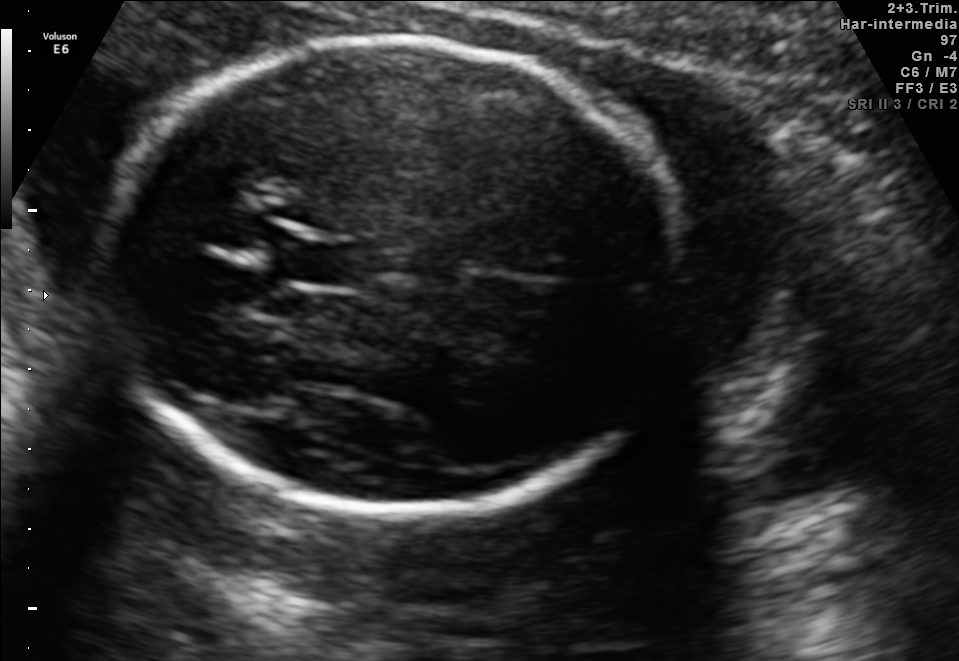
In this fetal brain, trans-thalamic plane, give the bounding box of the fetal head.

[99,40,688,513]